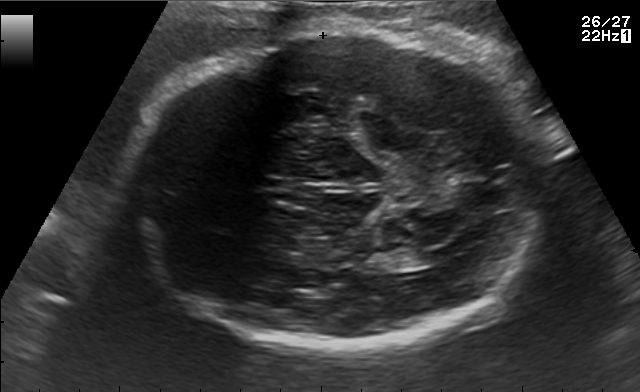
Fetal brain, trans-ventricular plane. Where is the fetal head?

Head bounding box: [125,28,554,354]